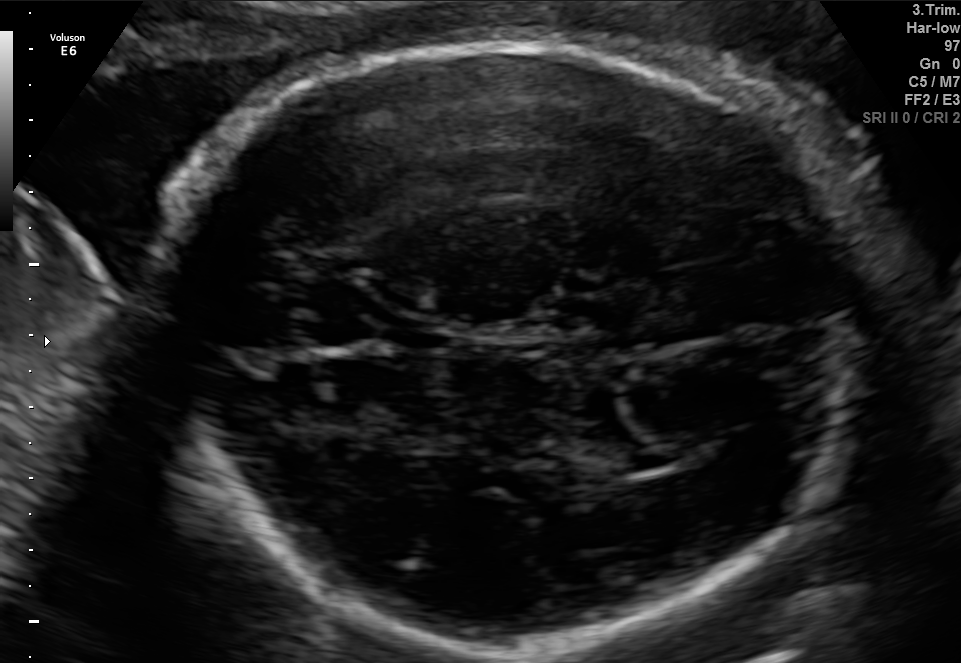
In this fetal brain, trans-ventricular plane, give bounding boxes for the head outline, cavum septum pellucidum (CSP), and lateral ventricle (LV), where visible.

Head: [138,34,875,655]